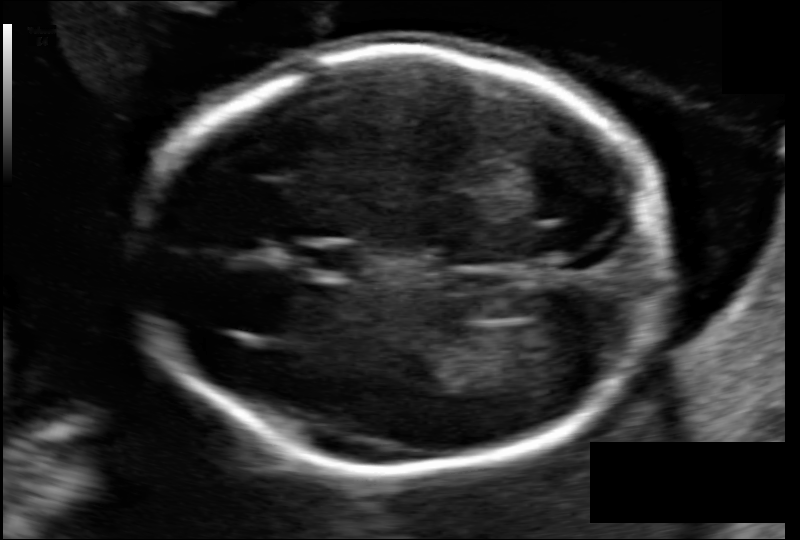
Fetal head ultrasound. Image width: 82.2 mm. Give [x1,y1,x2,y2] bounding boxes for each visible structure among: fetal head, CSP, LV.

Head: [144,48,666,472]
CSP: [296,246,354,272]